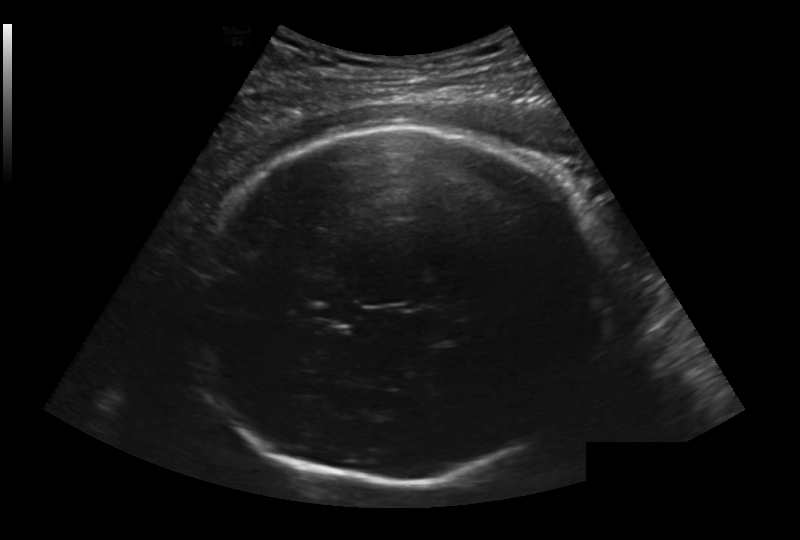
Fetal head ultrasound. Image width: 188.7 mm. Locate the fetal head and, if visible, the cavum septum pellucidum (CSP) and lateral ventricle (LV). Give bounding boxes as [x1,y1,x2,y2].

Head: [198,125,607,485]